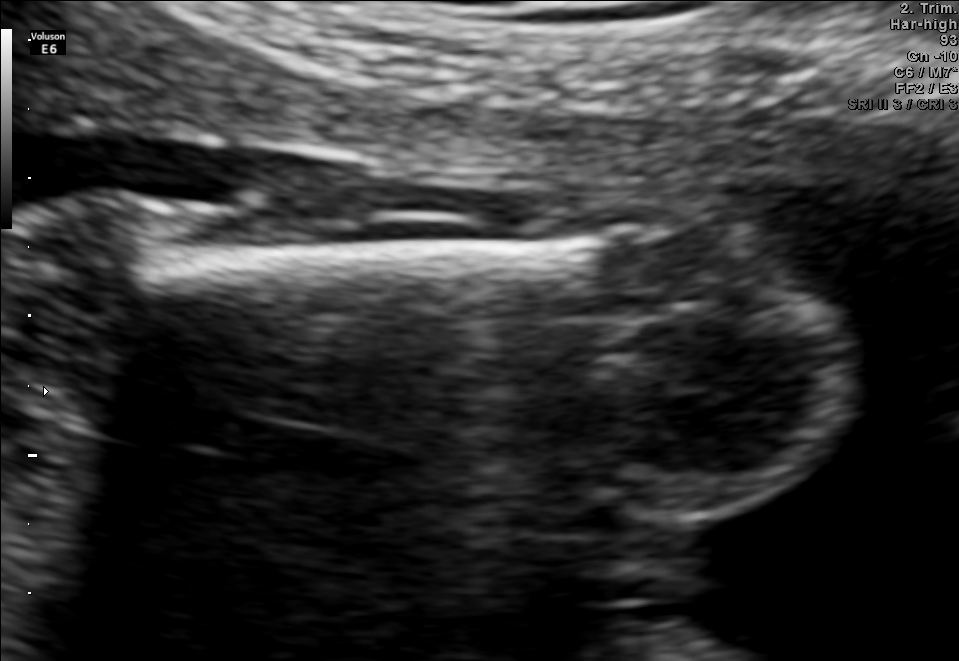
Classify this ultrasound image as one of these — fetal abdomen, fetal brain, fetal femur, fetal thorax, maternal cervix, or other. If it's fetal brain and one of the three standard brain planes (trans-thalamic, trans-cerebellum, trans-ventricular), name which.

Fetal femur